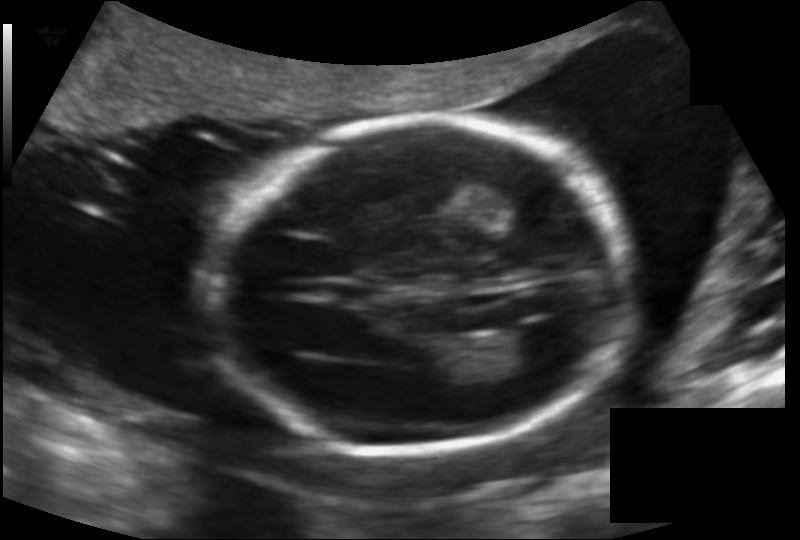
Fetal head ultrasound. Image width: 113.7 mm. Locate the fetal head and, if visible, the cavum septum pellucidum (CSP) and lateral ventricle (LV). Give bounding boxes as [x1,y1,x2,y2].

Head: [204,119,634,449]
Lateral ventricle: [496,318,569,376]